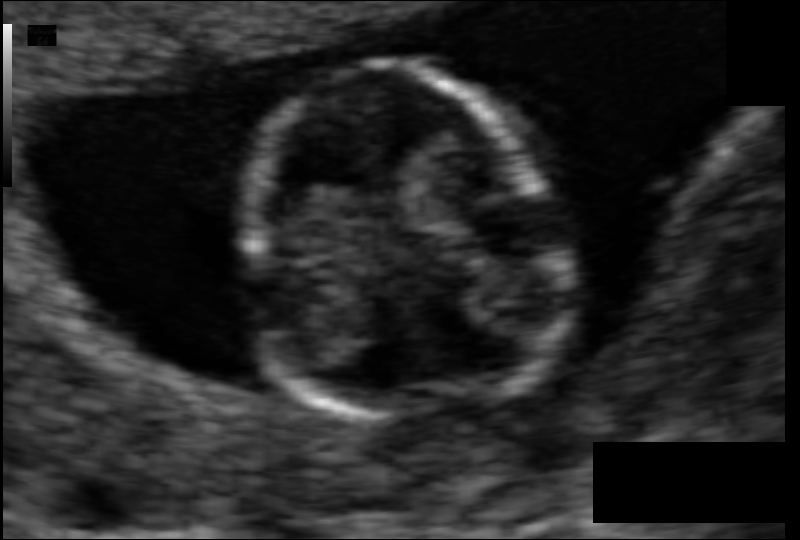
Fetal head ultrasound. Image width: 49.5 mm. Where is the fetal head?

Head bounding box: [240,65,561,416]